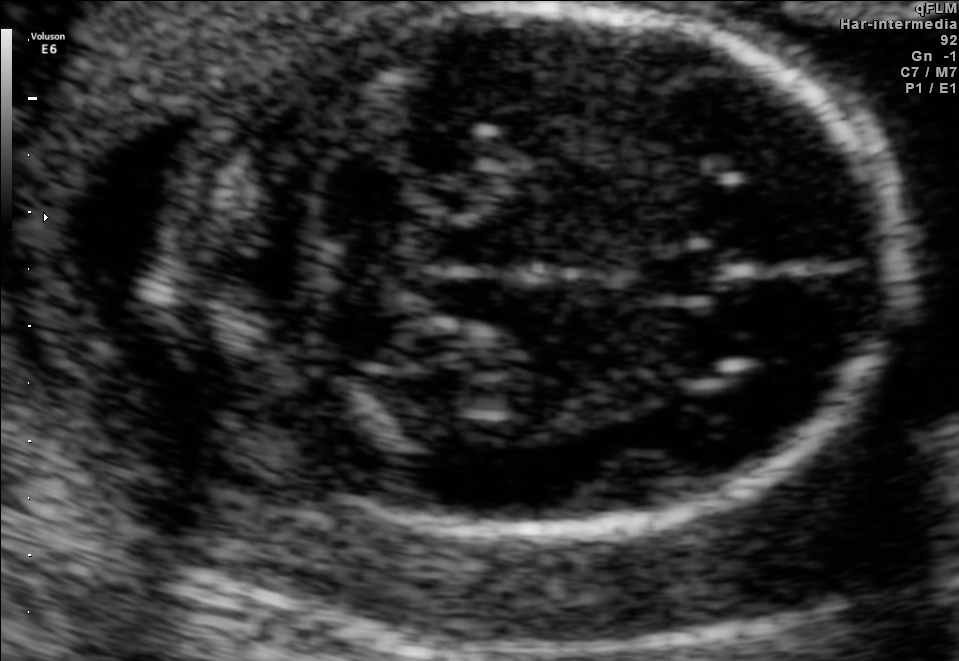
Fetal brain, trans-cerebellum plane. Locate the fetal head and, if visible, the cavum septum pellucidum (CSP) and lateral ventricle (LV). Give bounding boxes as [x1,y1,x2,y2].

Head: [175,6,896,531]
CSP: [628,243,722,309]